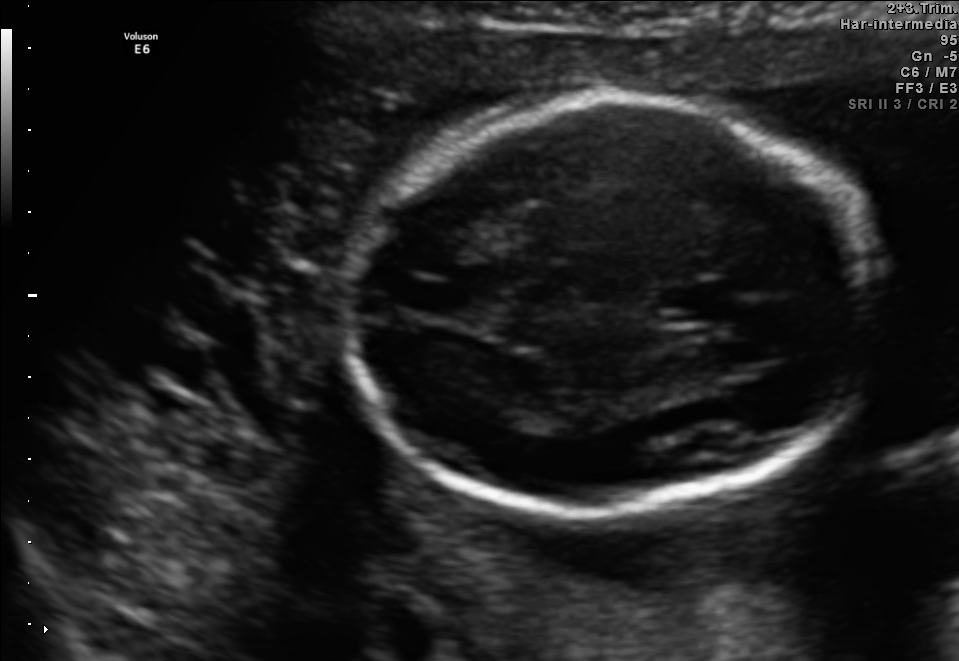
In this fetal brain, trans-thalamic plane, give the bounding box of the fetal head.

[345,100,880,509]